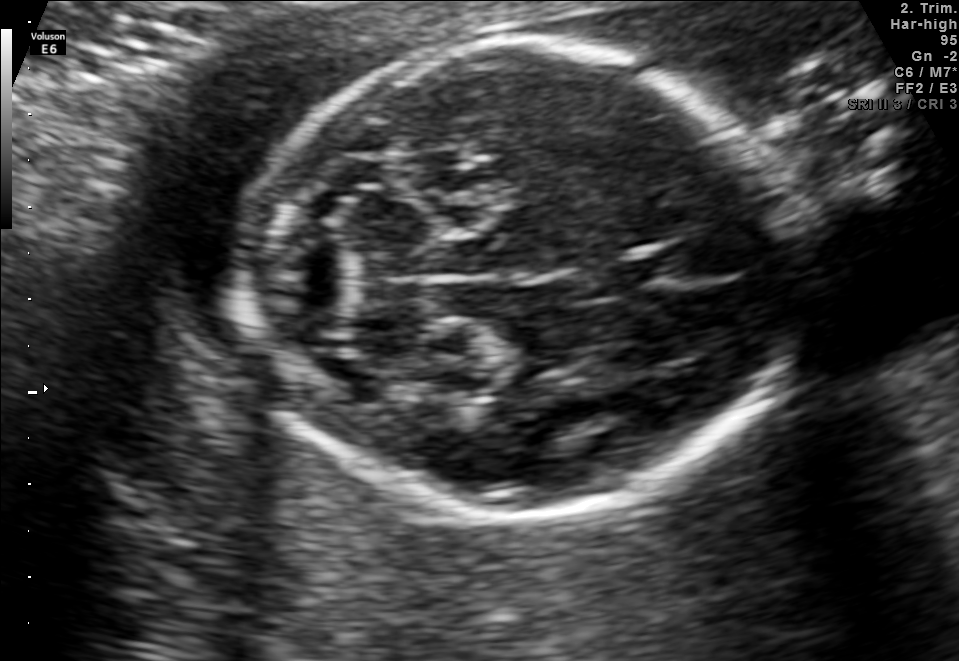
In this fetal brain, trans-cerebellum plane, give the bounding box of the fetal head.

[244,40,793,517]